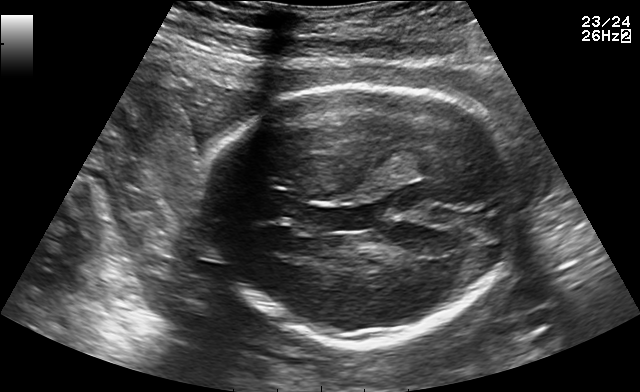
Fetal brain, trans-thalamic plane. Locate the fetal head and, if visible, the cavum septum pellucidum (CSP) and lateral ventricle (LV). Give bounding boxes as [x1,y1,x2,y2].

Head: [198,85,521,350]